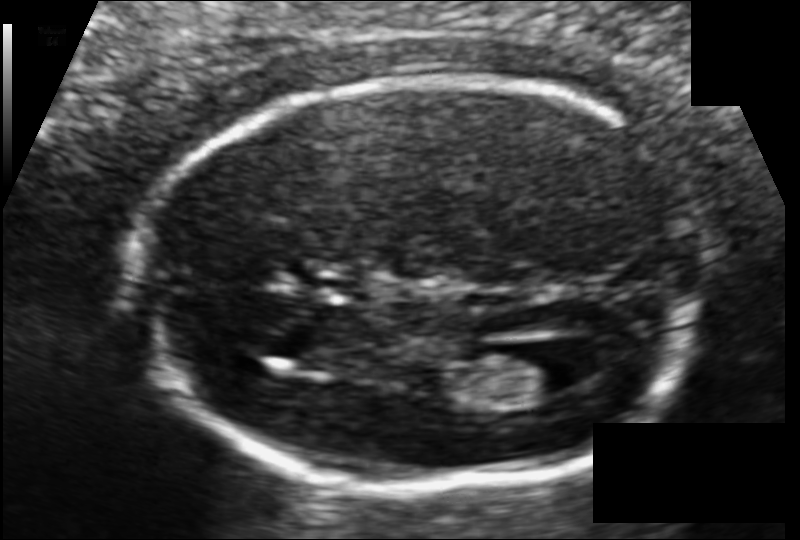
In this fetal head ultrasound, give the bounding box of the fetal head. Image width: 83.6 mm.

[136,79,702,492]